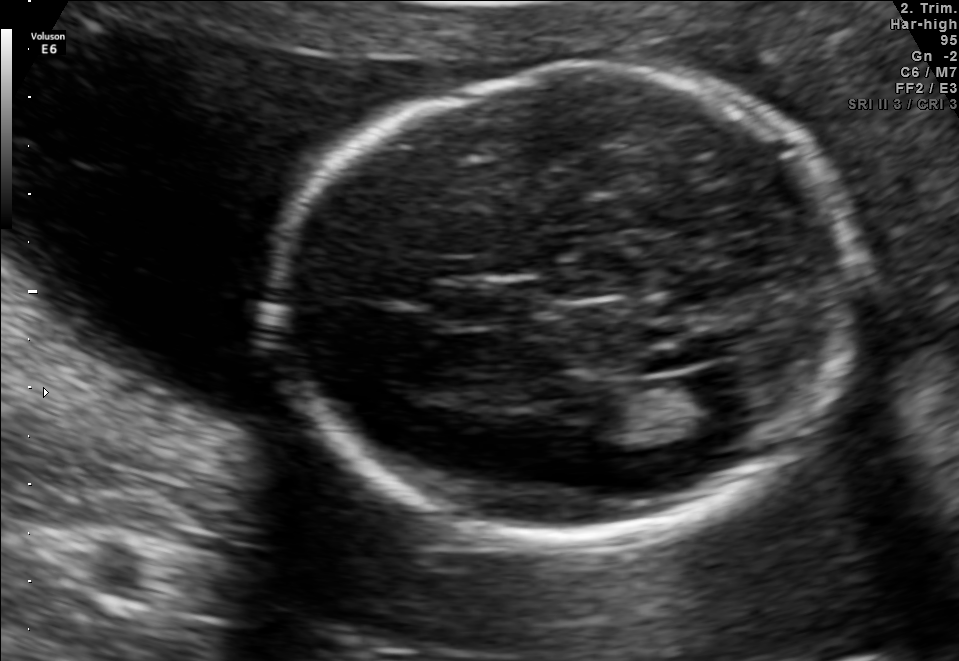
In this fetal brain, trans-ventricular plane, give the bounding box of the fetal head.

[263,54,870,551]